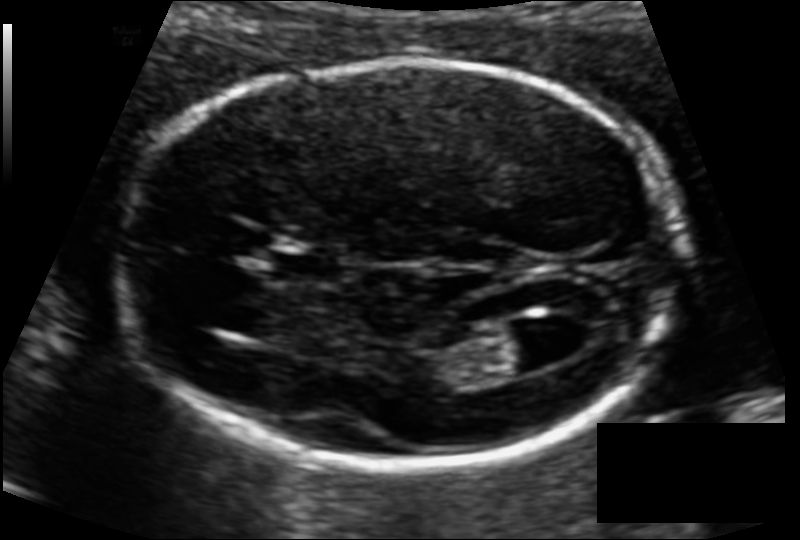
In this fetal head ultrasound, give the bounding box of the lateral ventricle. Image width: 83.4 mm.

[485,314,574,380]